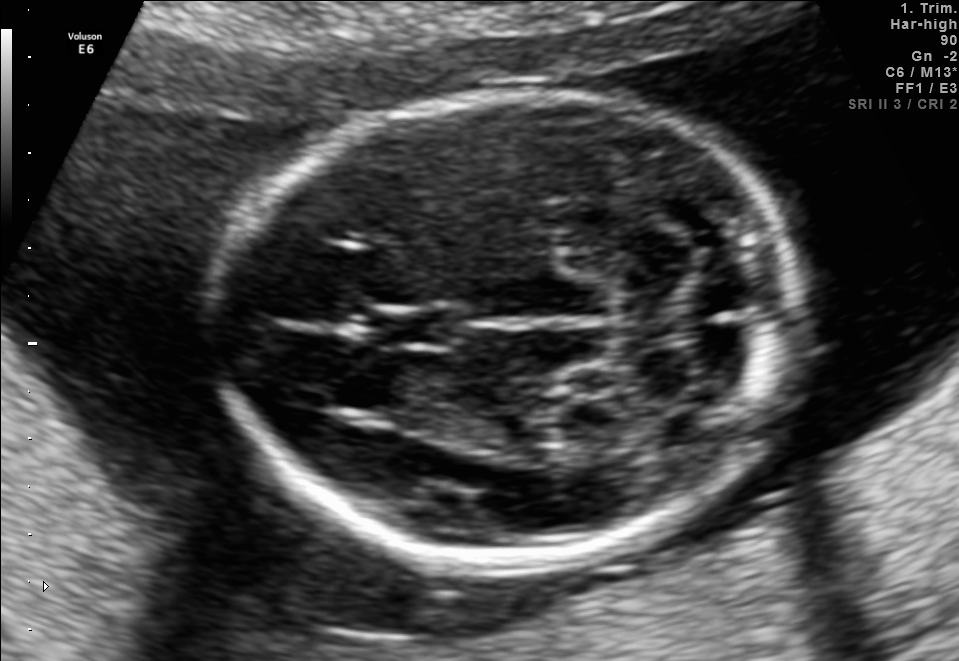
Fetal brain, trans-cerebellum plane. Give [x1,y1,x2,y2] bounding boxes for each visible structure among: fetal head, CSP, LV.

Head: [226,91,795,564]
CSP: [378,307,462,348]